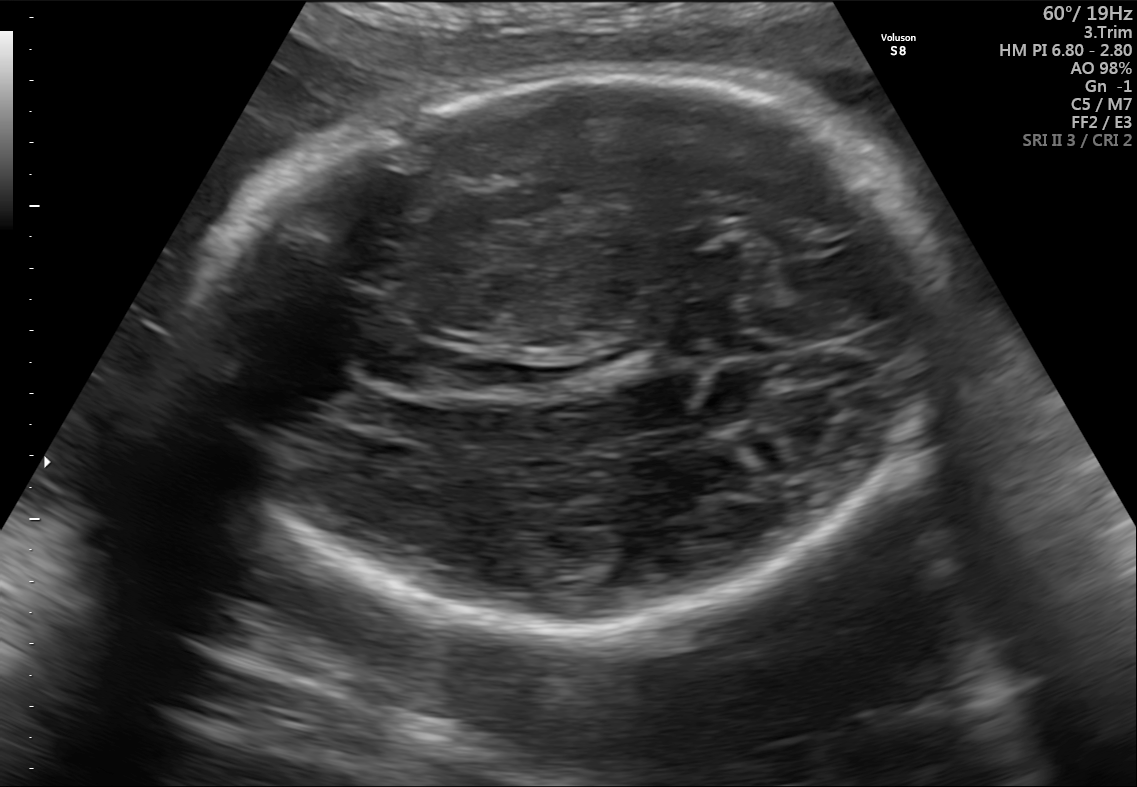
Fetal brain, trans-thalamic plane. Locate the fetal head and, if visible, the cavum septum pellucidum (CSP) and lateral ventricle (LV). Give bounding boxes as [x1,y1,x2,y2].

Head: [219,79,953,639]